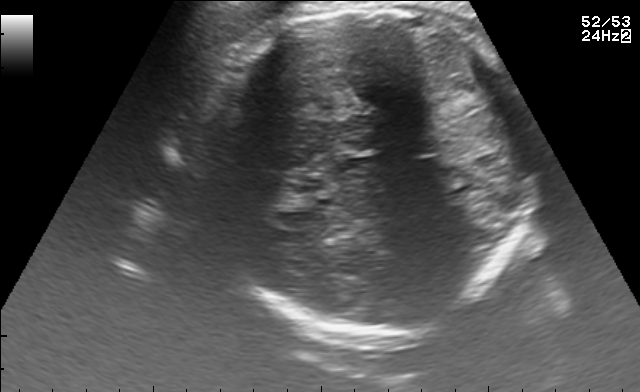
This is a 2D ultrasound frame. Does it show fetal abdomen, fetal brain, fetal femur, fetal thorax, maternal cervix, or other? If it's fetal brain and one of the three standard brain planes (trans-thalamic, trans-cerebellum, trans-ventricular), name which.

Other